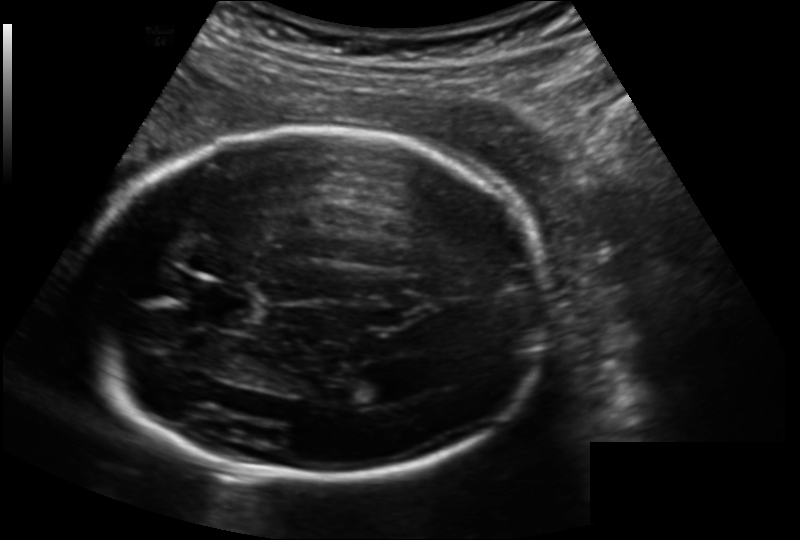
Fetal head ultrasound. Image width: 130.8 mm. Locate the lateral ventricle.

Lateral ventricle: [347,367,402,410]